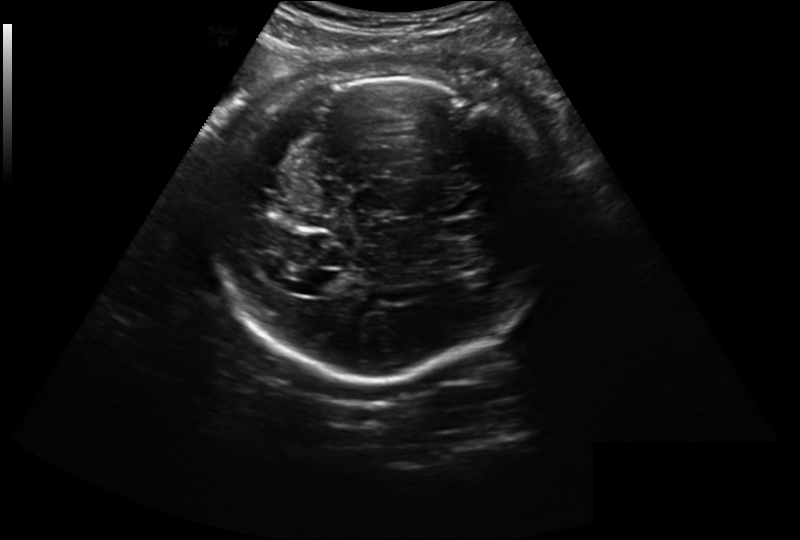
Fetal head ultrasound. Image width: 208.4 mm. Locate the cavum septum pellucidum.

CSP: [441,219,477,237]